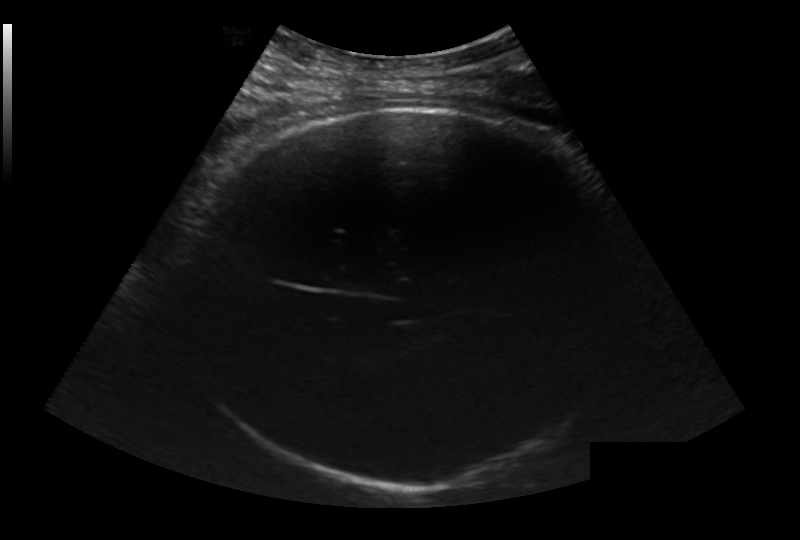
Fetal head ultrasound. Image width: 188.6 mm. Locate the fetal head.

Head: [189,105,619,489]